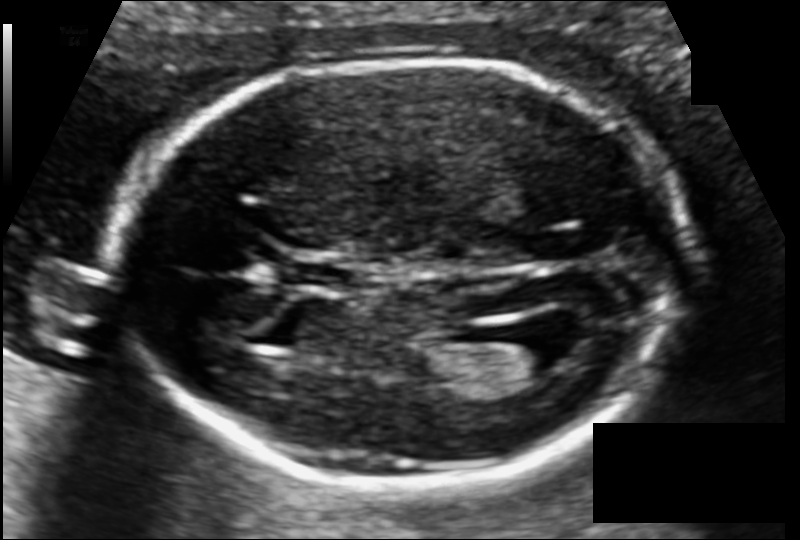
Fetal head ultrasound. Image width: 82.9 mm. Where is the fetal head?

Head bounding box: [115,60,683,484]